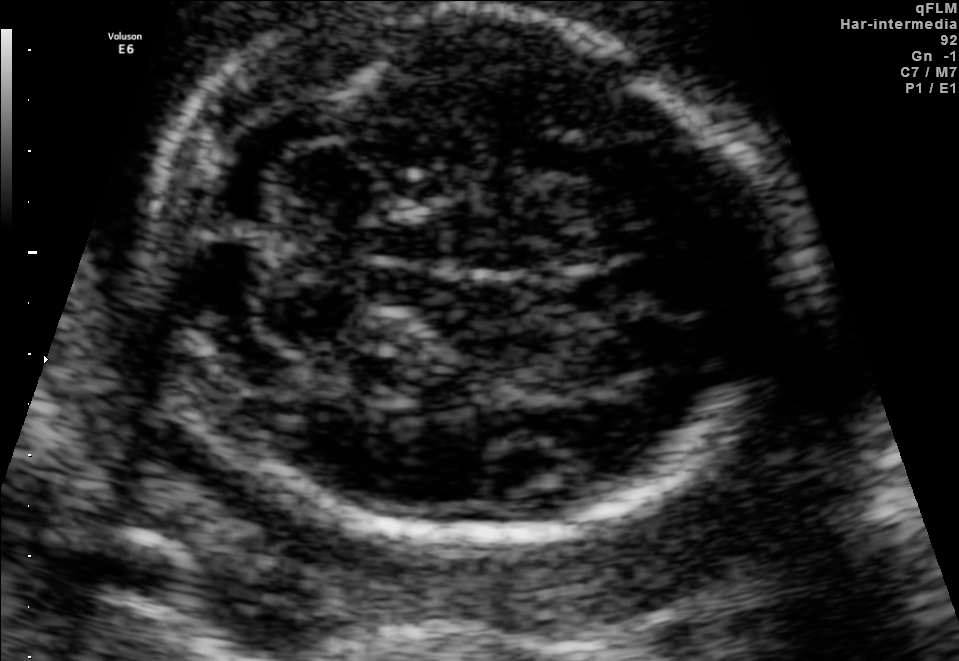
Which standard ultrasound plane is shown: fetal abdomen, fetal brain, fetal femur, fetal thorax, maternal cervix, or other? If it's fetal brain and one of the three standard brain planes (trans-thalamic, trans-cerebellum, trans-ventricular), name which.

Fetal brain (trans-cerebellum plane)